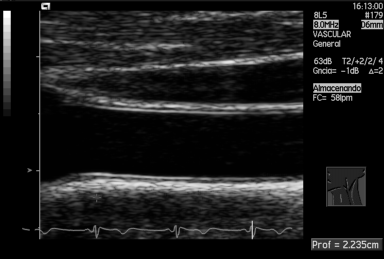
Classify this ultrasound image as one of these — fetal abdomen, fetal brain, fetal femur, fetal thorax, maternal cervix, or other. If it's fetal brain and one of the three standard brain planes (trans-thalamic, trans-cerebellum, trans-ventricular), name which.

Other